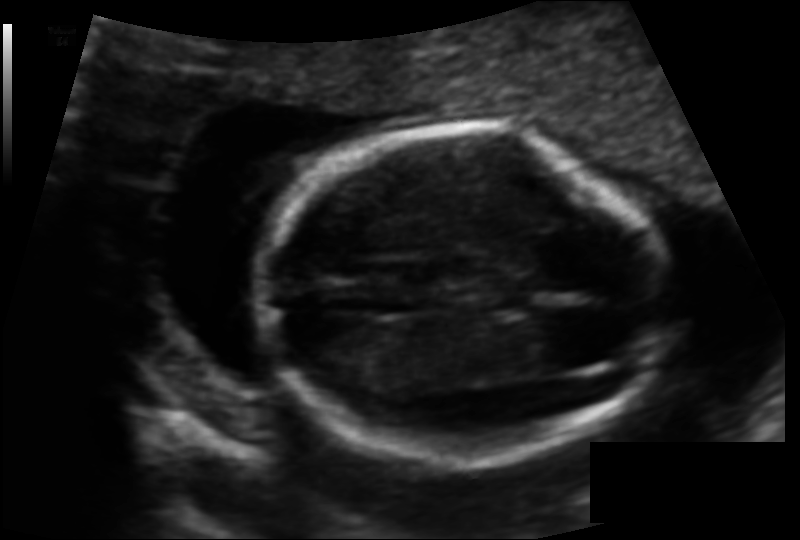
Fetal head ultrasound. Image width: 81.7 mm. Locate the fetal head.

Head: [263,127,666,463]